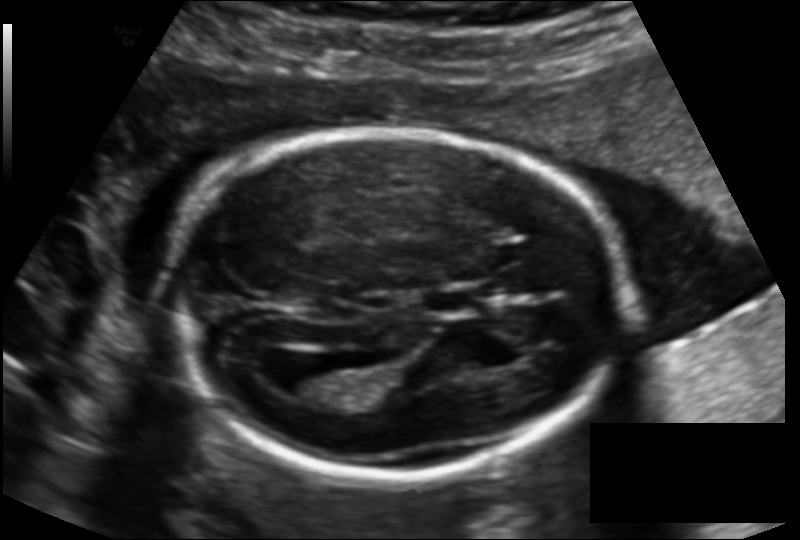
In this fetal head ultrasound, give the bounding box of the cavum septum pellucidum. Image width: 109.0 mm.

[421,287,477,315]